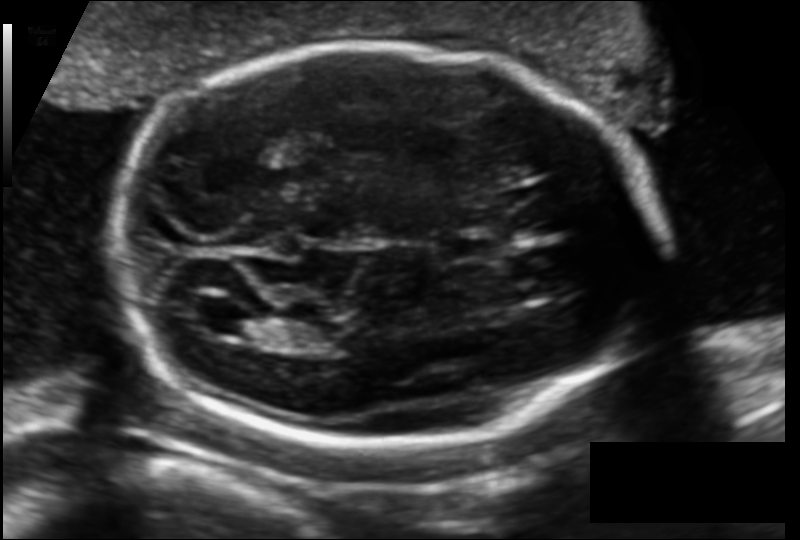
Estimate the fetal head circumference from this 2D ultrasound. Image width: 103.4 mm.

Head circumference: 198.6 mm.